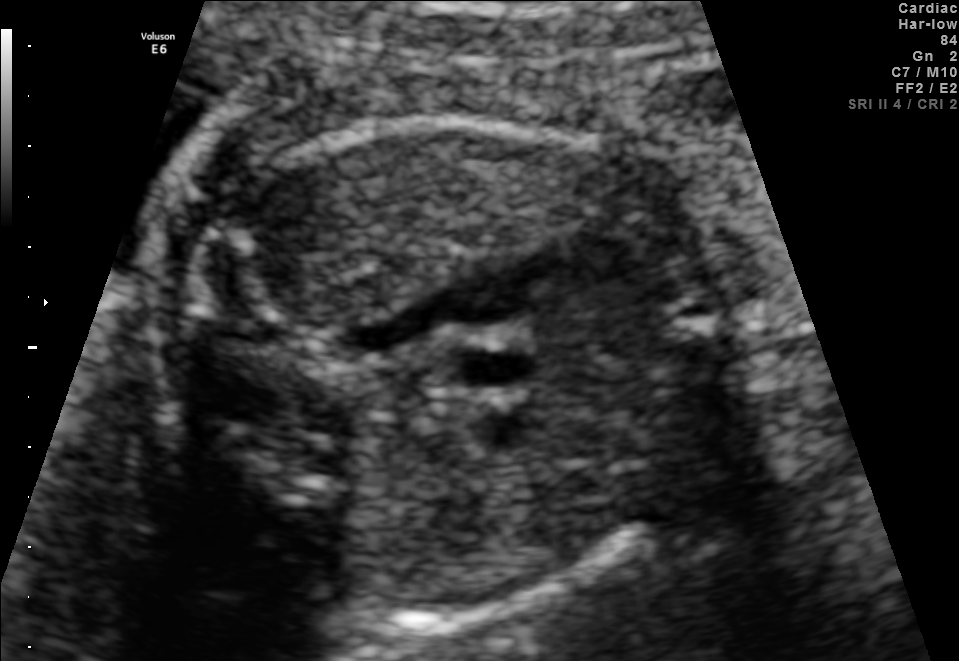
Classify this ultrasound image as one of these — fetal abdomen, fetal brain, fetal femur, fetal thorax, maternal cervix, or other. If it's fetal brain and one of the three standard brain planes (trans-thalamic, trans-cerebellum, trans-ventricular), name which.

Other